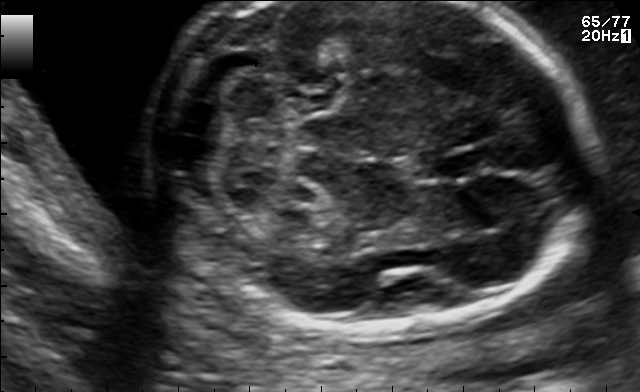
Fetal brain, trans-cerebellum plane. Locate the fetal head.

Head: [148,2,595,336]